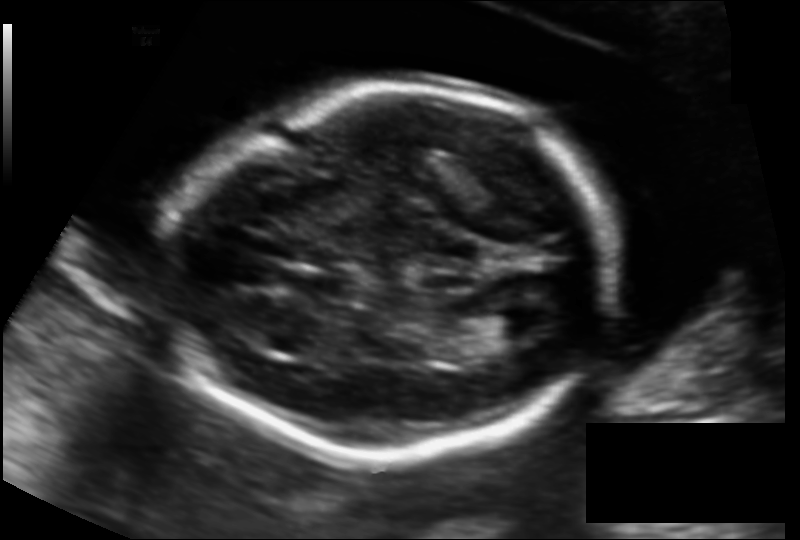
What is the fetal head circumference? Image width is 105.0 mm.

174.3 mm